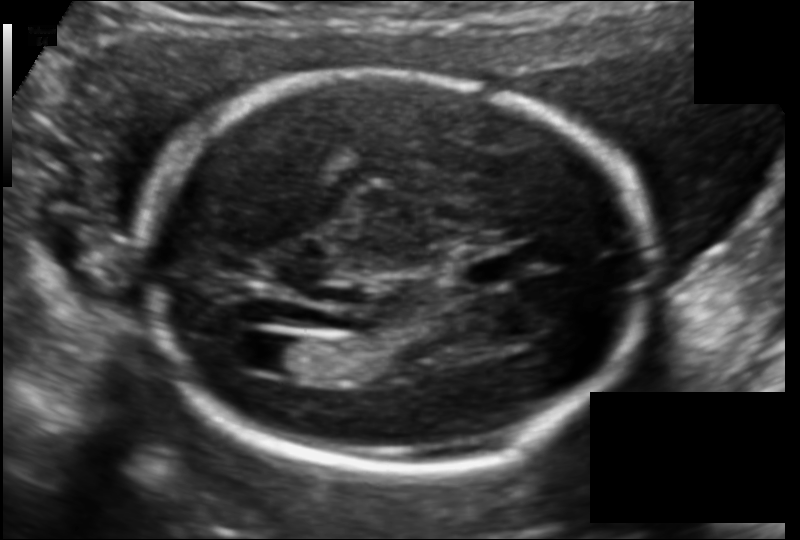
Fetal head ultrasound. Image width: 97.5 mm. Where is the fetal head?

Head bounding box: [143,73,652,472]